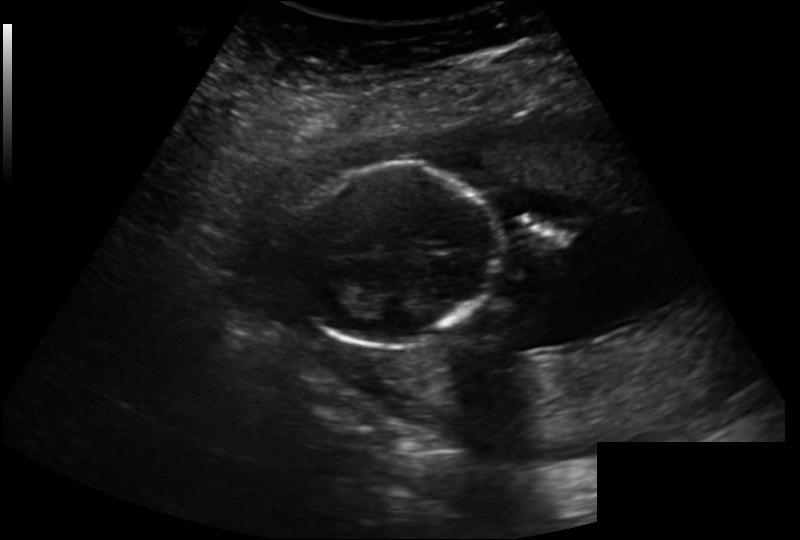
Fetal head ultrasound. Image width: 161.6 mm. Locate the fetal head and, if visible, the cavum septum pellucidum (CSP) and lateral ventricle (LV). Give bounding boxes as [x1,y1,x2,y2].

Head: [294,162,496,349]